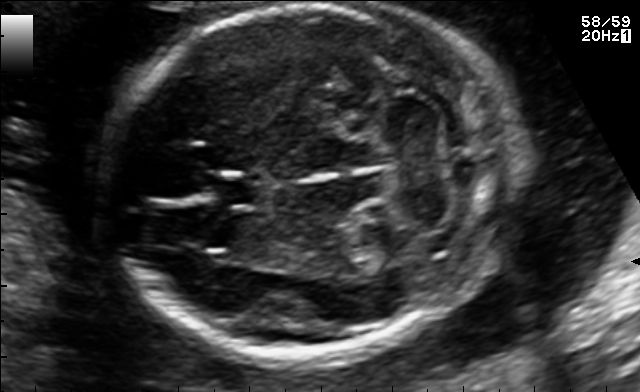
Fetal brain, trans-cerebellum plane. Give [x1,y1,x2,y2] bounding boxes for each visible structure among: fetal head, CSP, LV.

Head: [110,3,521,355]
CSP: [207,173,263,207]